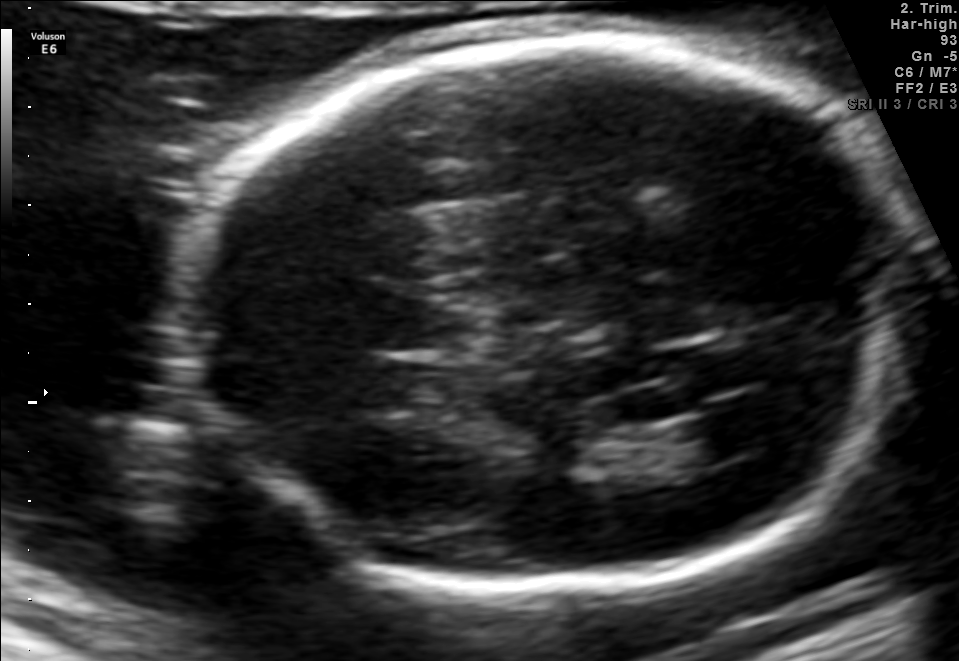
Fetal brain, trans-ventricular plane. Give [x1,y1,x2,y2] bounding boxes for each visible structure among: fetal head, CSP, LV.

Head: [159,31,932,606]
CSP: [366,293,485,359]
Lateral ventricle: [670,390,788,476]